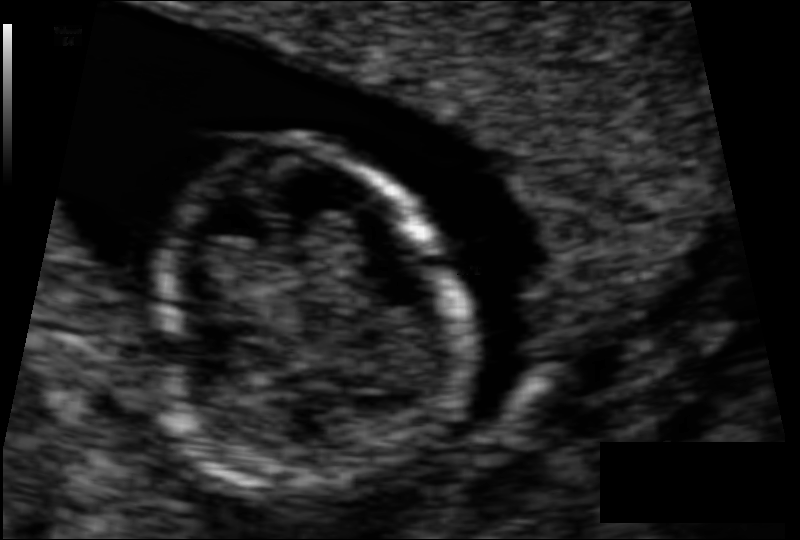
Measure the fetal head circumference shown in this ultrasound image. Image width: 49.5 mm.

Head circumference: 66.3 mm.